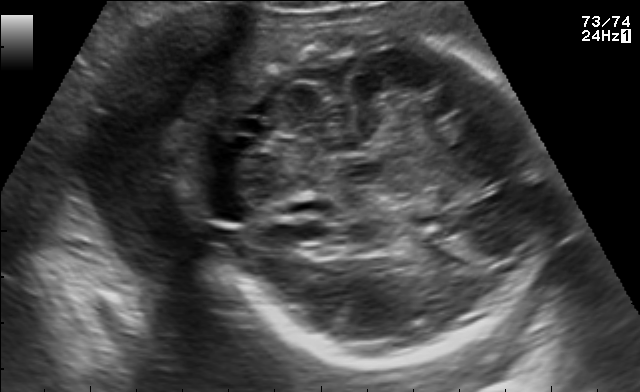
This is a 2D ultrasound frame. Does it show fetal abdomen, fetal brain, fetal femur, fetal thorax, maternal cervix, or other? If it's fetal brain and one of the three standard brain planes (trans-thalamic, trans-cerebellum, trans-ventricular), name which.

Fetal brain (trans-cerebellum plane)